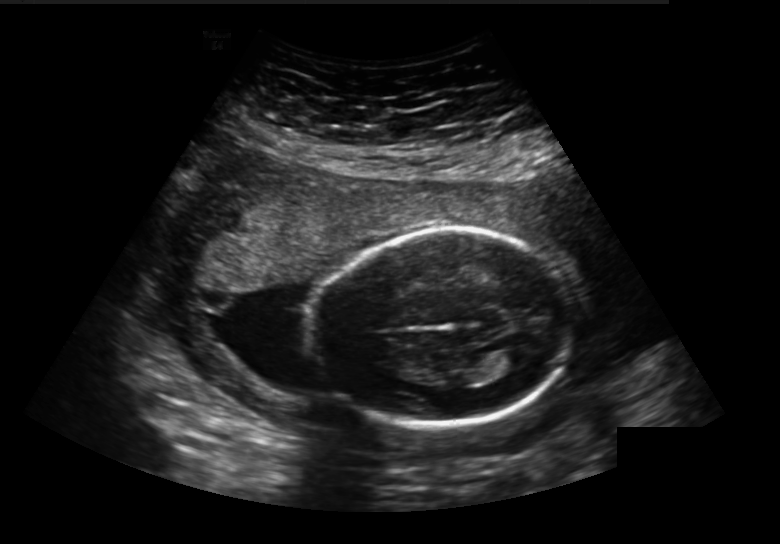
Fetal head ultrasound. Image width: 184.0 mm. Where is the lateral ventricle?

Lateral ventricle bounding box: [496,342,536,375]